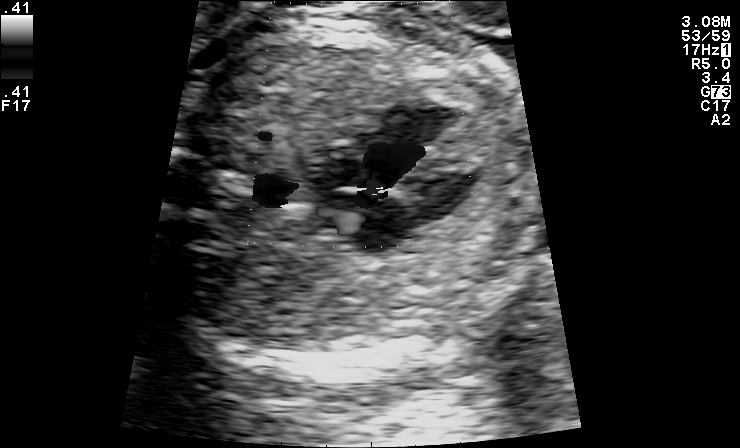
Classify this ultrasound image as one of these — fetal abdomen, fetal brain, fetal femur, fetal thorax, maternal cervix, or other. If it's fetal brain and one of the three standard brain planes (trans-thalamic, trans-cerebellum, trans-ventricular), name which.

Other